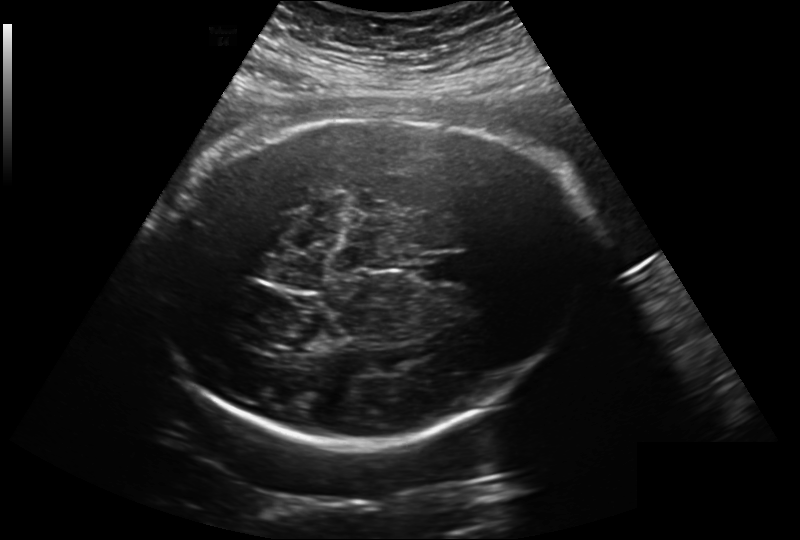
Fetal head ultrasound. Image width: 208.0 mm. Where is the cavum septum pellucidum?

CSP bounding box: [418,253,470,285]